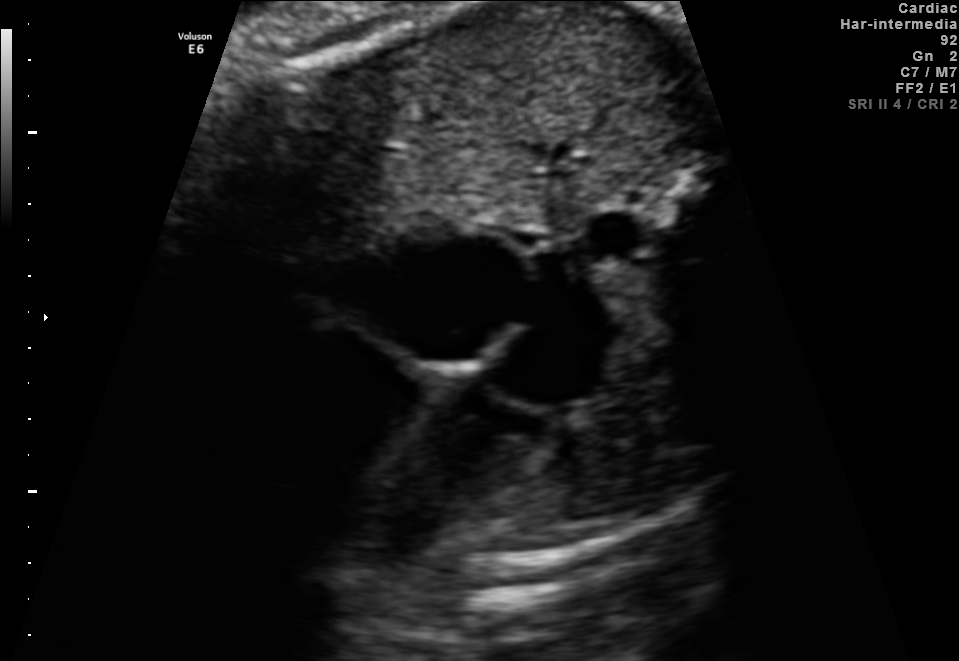
Identify the standard plane in this ultrasound image: fetal abdomen, fetal brain, fetal femur, fetal thorax, maternal cervix, or other. If it's fetal brain and one of the three standard brain planes (trans-thalamic, trans-cerebellum, trans-ventricular), name which.

Fetal thorax